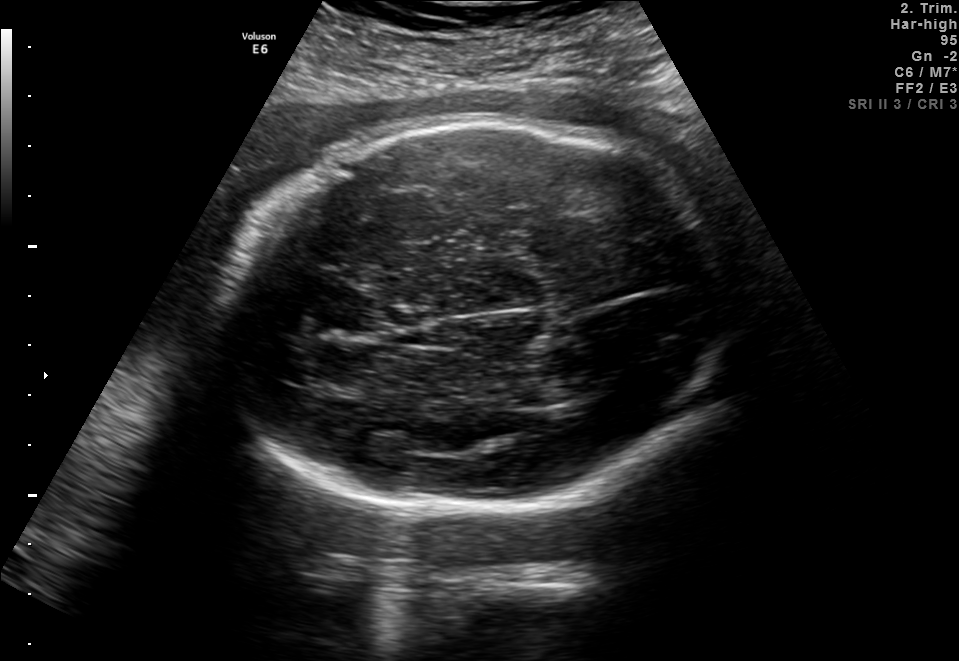
Fetal brain, trans-thalamic plane. Where is the fetal head?

Head bounding box: [224,125,743,508]